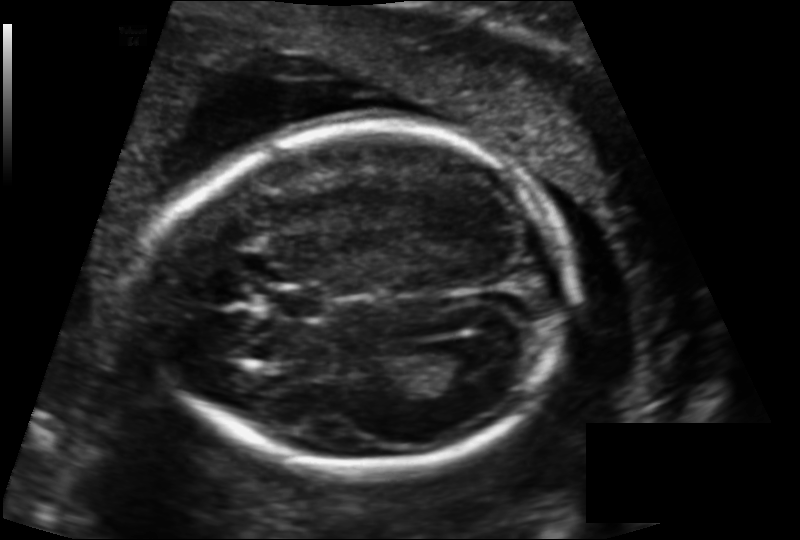
From this fetal ultrasound, estimate the head circumference (image width 109.5 mm).

Head circumference: 168.4 mm.